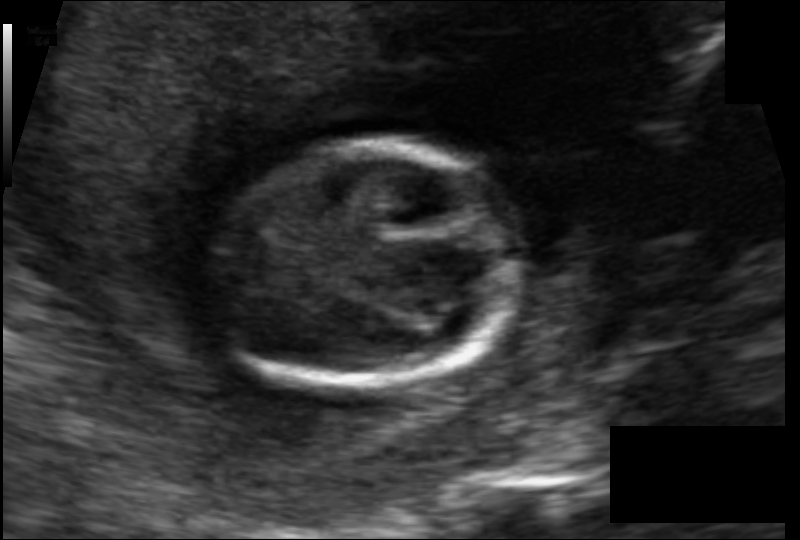
Estimate the fetal head circumference from this 2D ultrasound.

Head circumference: 80.3 mm (image width 70.6 mm).